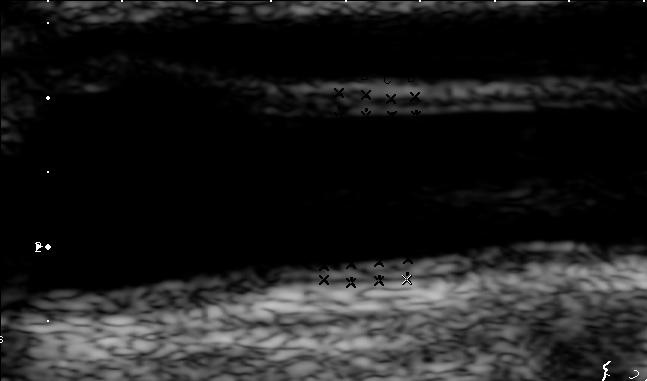
Which standard ultrasound plane is shown: fetal abdomen, fetal brain, fetal femur, fetal thorax, maternal cervix, or other? If it's fetal brain and one of the three standard brain planes (trans-thalamic, trans-cerebellum, trans-ventricular), name which.

Other